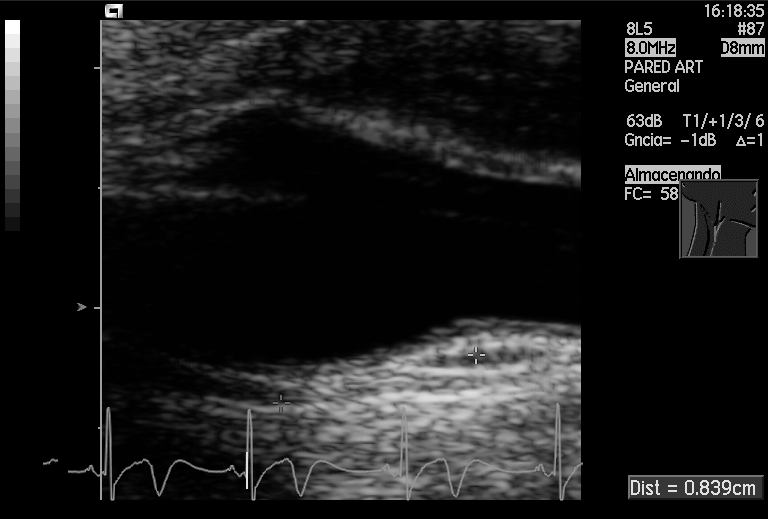
This is a 2D ultrasound frame. Does it show fetal abdomen, fetal brain, fetal femur, fetal thorax, maternal cervix, or other? If it's fetal brain and one of the three standard brain planes (trans-thalamic, trans-cerebellum, trans-ventricular), name which.

Other